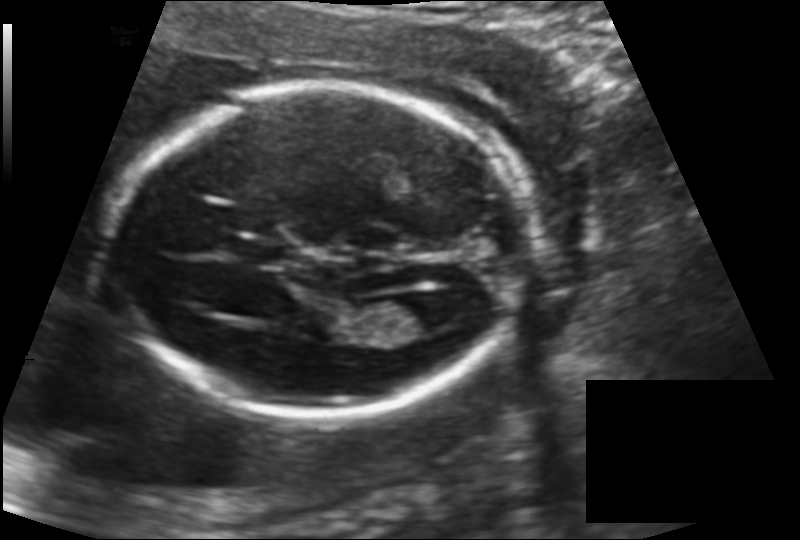
In this fetal head ultrasound, give the bounding box of the cavum septum pellucidum. Image width: 113.5 mm.

[230,234,288,269]